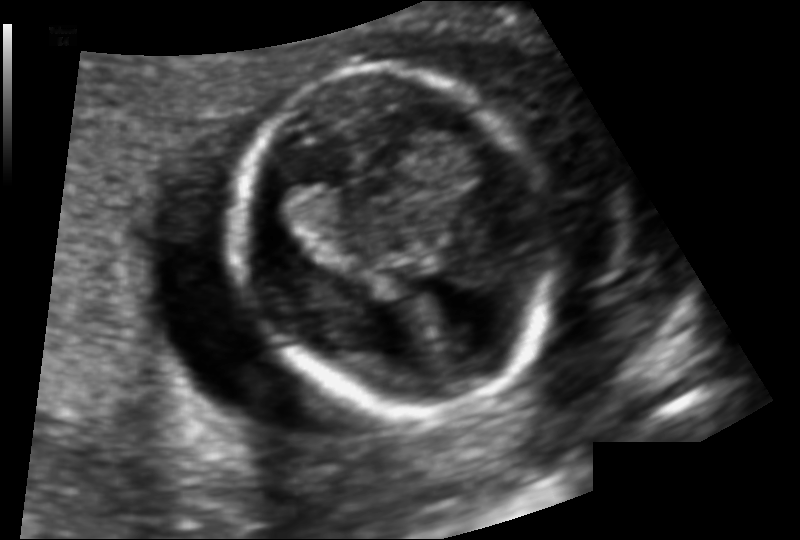
Fetal head ultrasound. Image width: 85.7 mm. Locate the fetal head and, if visible, the cavum septum pellucidum (CSP) and lateral ventricle (LV). Give bounding boxes as [x1,y1,x2,y2].

Head: [234,63,546,410]